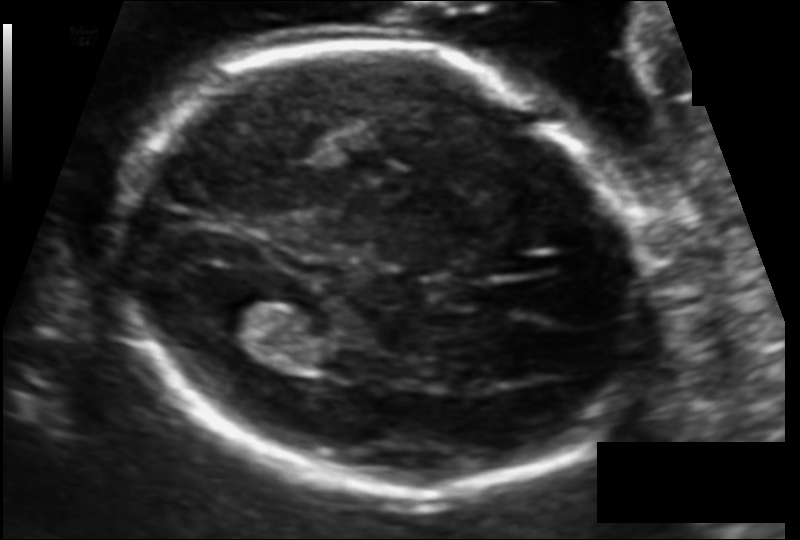
In this fetal head ultrasound, give the bounding box of the lateral ventricle. Image width: 92.8 mm.

[199,274,292,351]